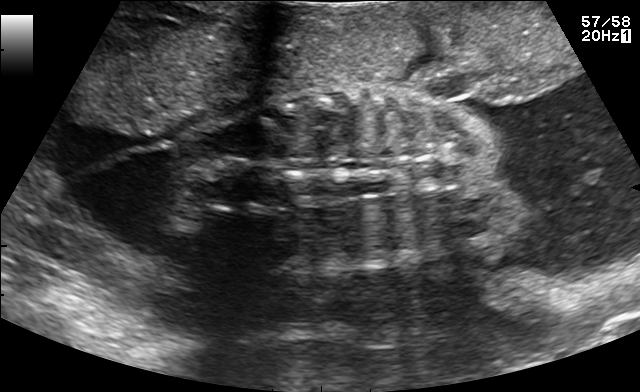
Identify the standard plane in this ultrasound image: fetal abdomen, fetal brain, fetal femur, fetal thorax, maternal cervix, or other. If it's fetal brain and one of the three standard brain planes (trans-thalamic, trans-cerebellum, trans-ventricular), name which.

Other